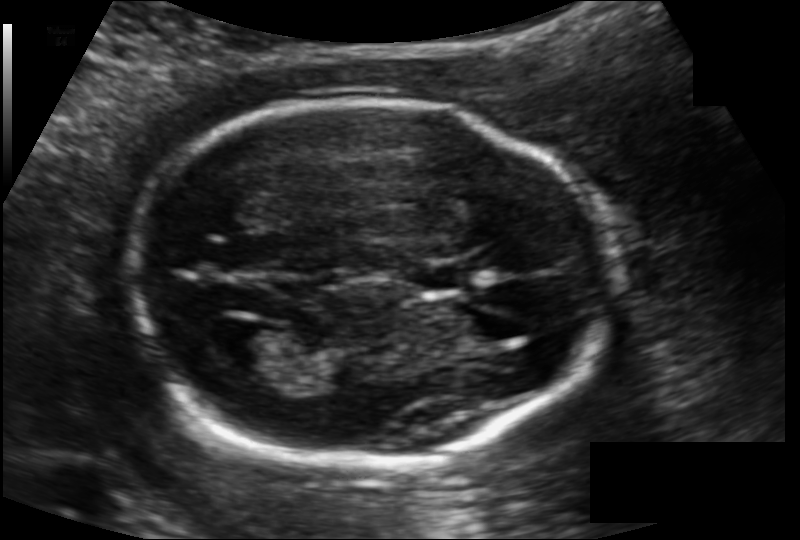
Estimate the fetal head circumference from this 2D ultrasound.

Head circumference: 164.1 mm (image width 96.5 mm).